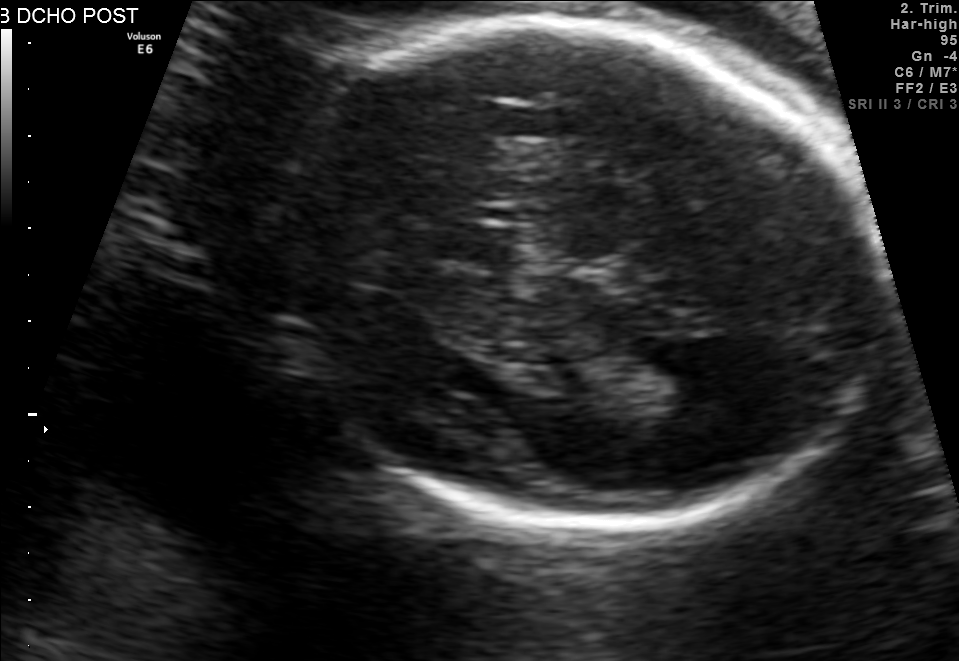
Fetal brain, trans-thalamic plane. Locate the fetal head and, if visible, the cavum septum pellucidum (CSP) and lateral ventricle (LV). Give bounding boxes as [x1,y1,x2,y2].

Head: [265,22,878,529]
CSP: [443,221,516,265]